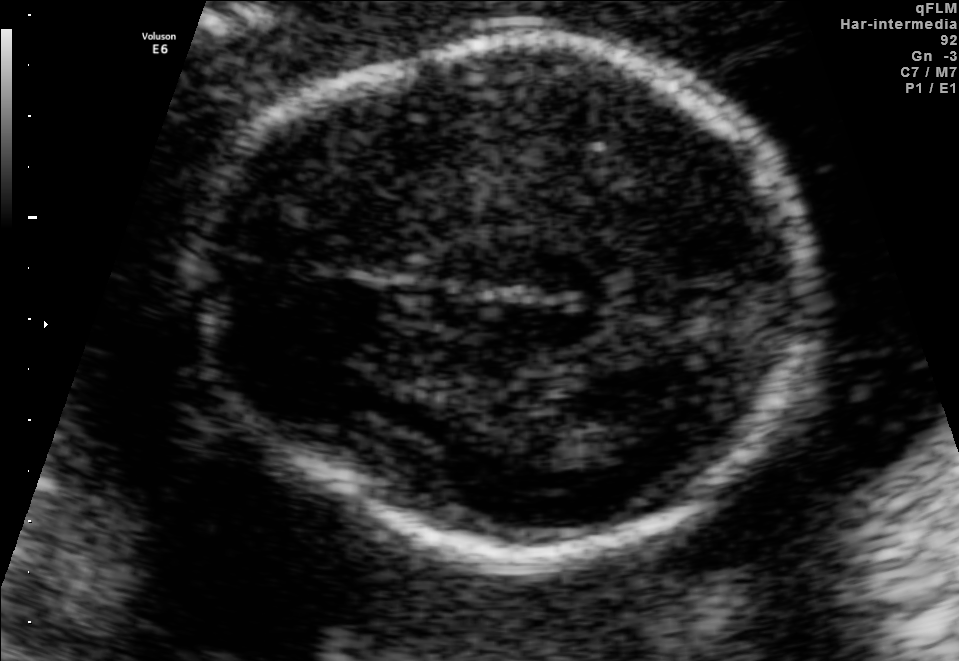
In this fetal brain, trans-thalamic plane, give bounding boxes for the head outline, cavum septum pellucidum (CSP), and lateral ventricle (LV), where visible.

Head: [201,39,810,554]
Lateral ventricle: [513,406,639,473]